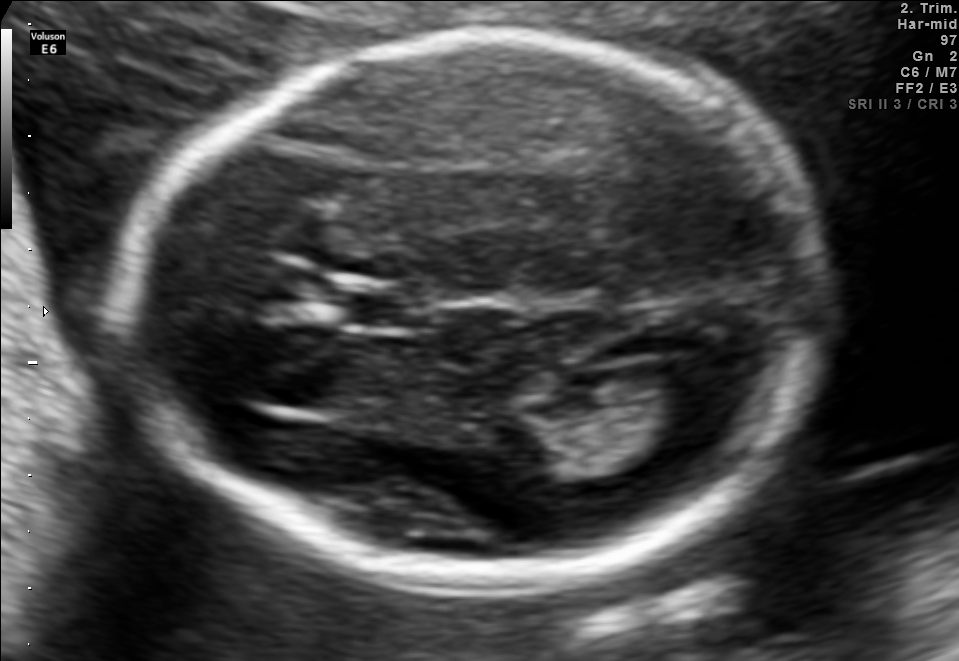
Fetal brain, trans-ventricular plane. Locate the cavum septum pellucidum.

CSP: [349,291,428,329]